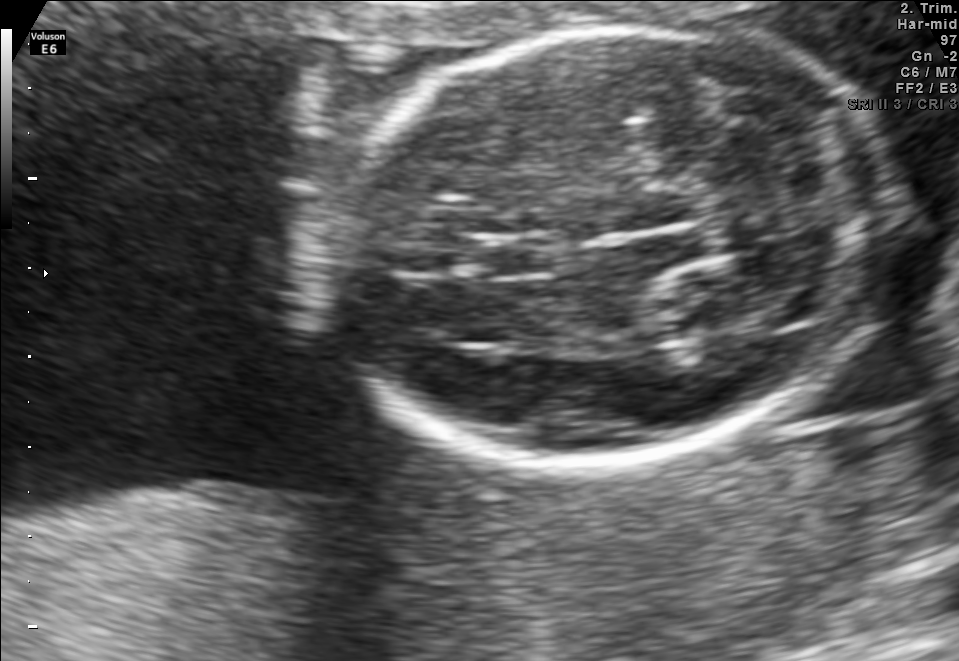
Fetal brain, trans-thalamic plane. Locate the fetal head and, if visible, the cavum septum pellucidum (CSP) and lateral ventricle (LV). Give bounding boxes as [x1,y1,x2,y2].

Head: [317,30,898,461]
CSP: [475,236,559,276]